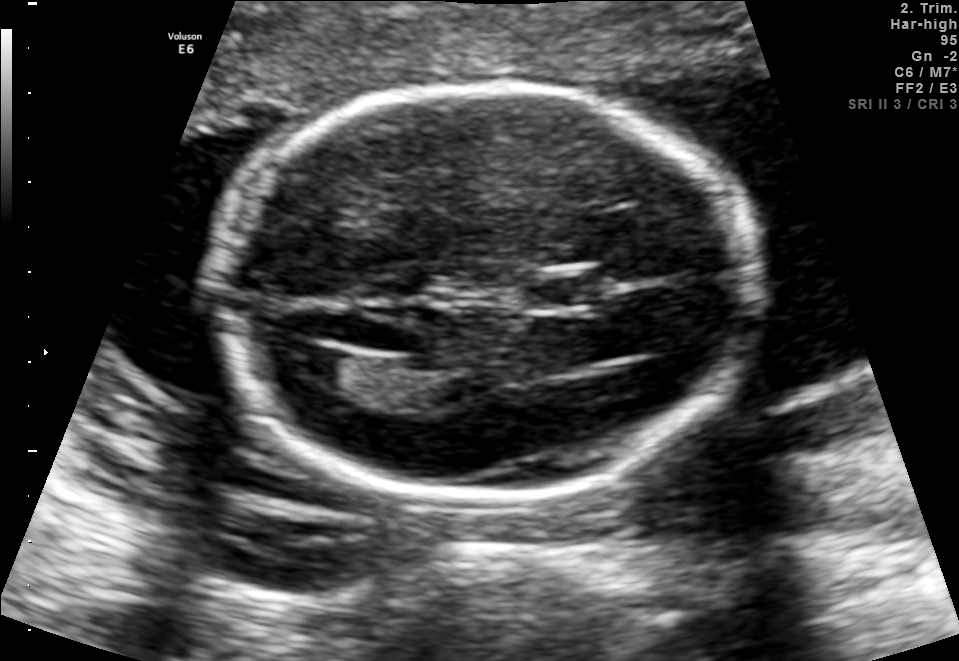
In this fetal brain, trans-ventricular plane, give the bounding box of the fetal head.

[210,79,769,514]